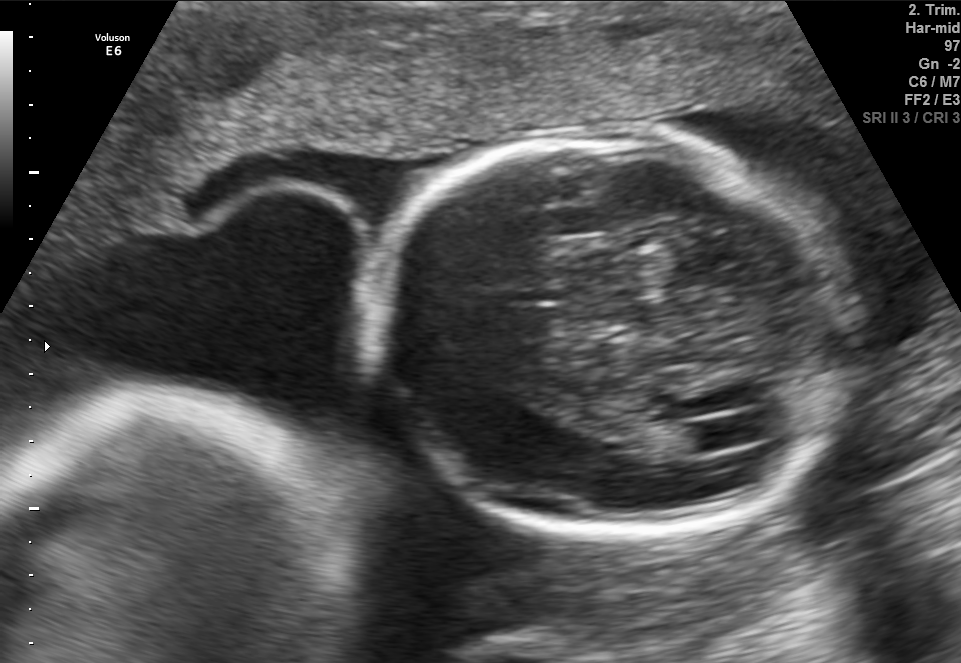
Fetal brain, trans-ventricular plane. Locate the fetal head.

Head: [354,124,870,541]